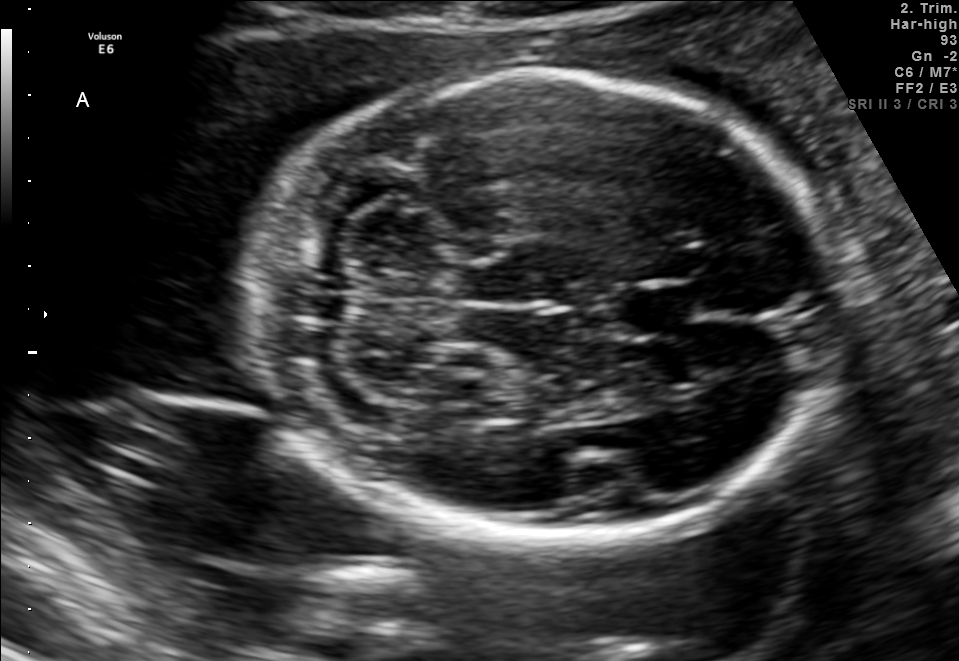
Fetal brain, trans-cerebellum plane. Locate the fetal head.

Head: [257,74,836,541]